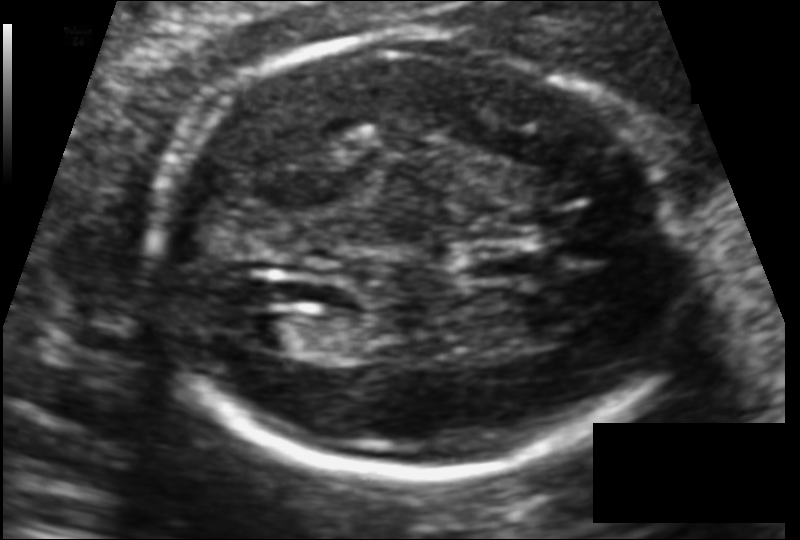
What is the fetal head circumference? Image width is 88.1 mm.

174.7 mm